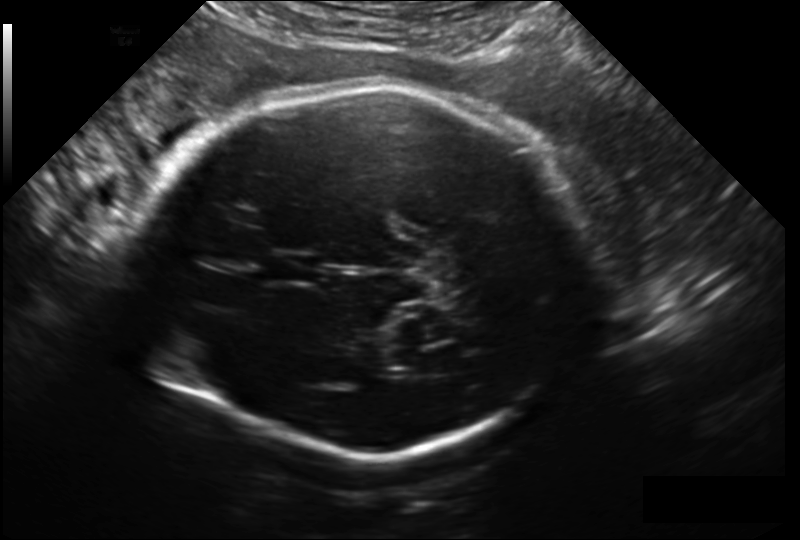
Fetal head ultrasound. Image width: 167.2 mm. Locate the fetal head.

Head: [136,86,589,454]